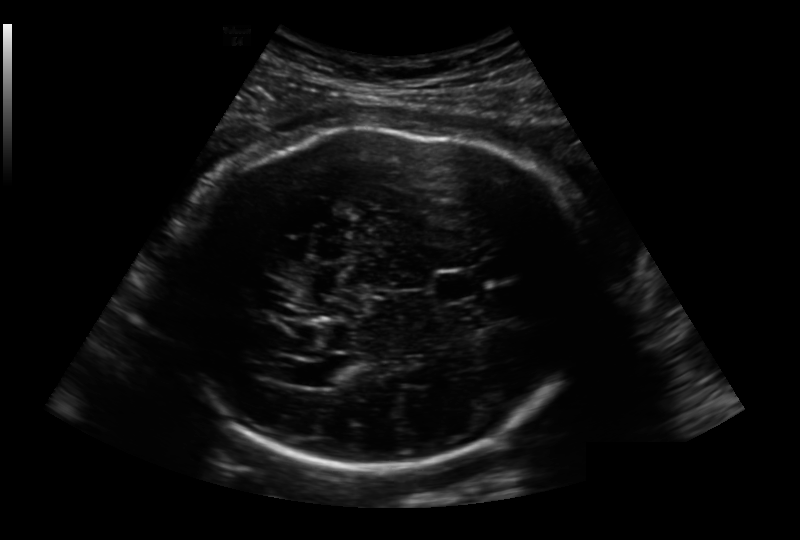
In this fetal head ultrasound, give the bounding box of the cavum septum pellucidum. Image width: 188.6 mm.

[432,264,488,305]